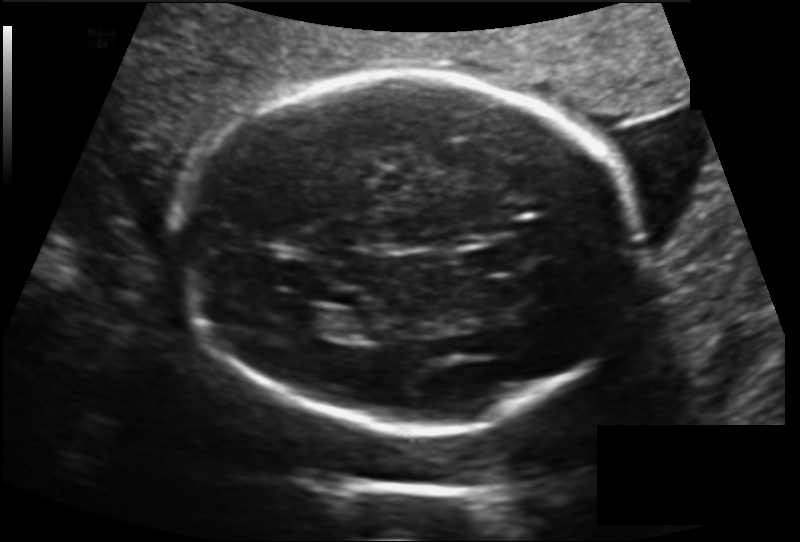
In this fetal head ultrasound, give bounding boxes for the head outline, cavum septum pellucidum (CSP), and lateral ventricle (LV), where visible. Image width: 127.7 mm.

Head: [175,71,645,421]
CSP: [458,238,521,282]
Lateral ventricle: [285,305,343,337]